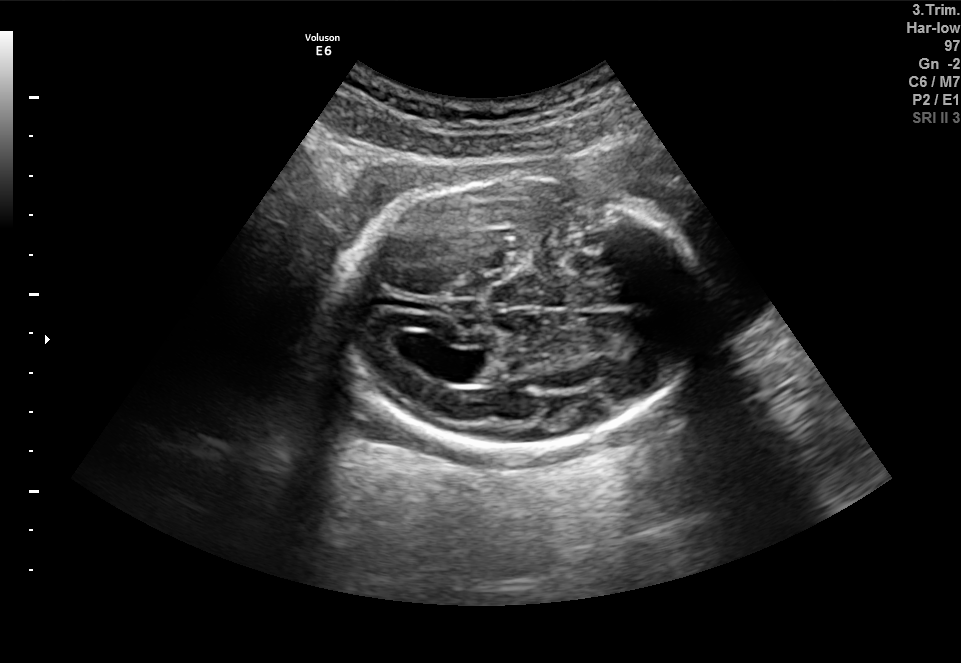
Fetal brain, trans-ventricular plane. Where is the fetal head?

Head bounding box: [332,174,709,455]